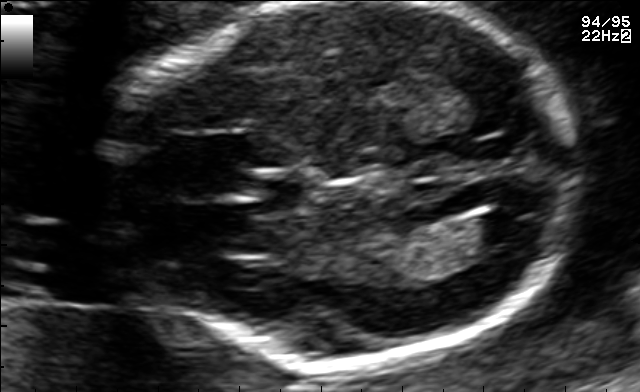
In this fetal brain, trans-ventricular plane, give the bounding box of the cavum septum pellucidum.

[251,180,306,211]